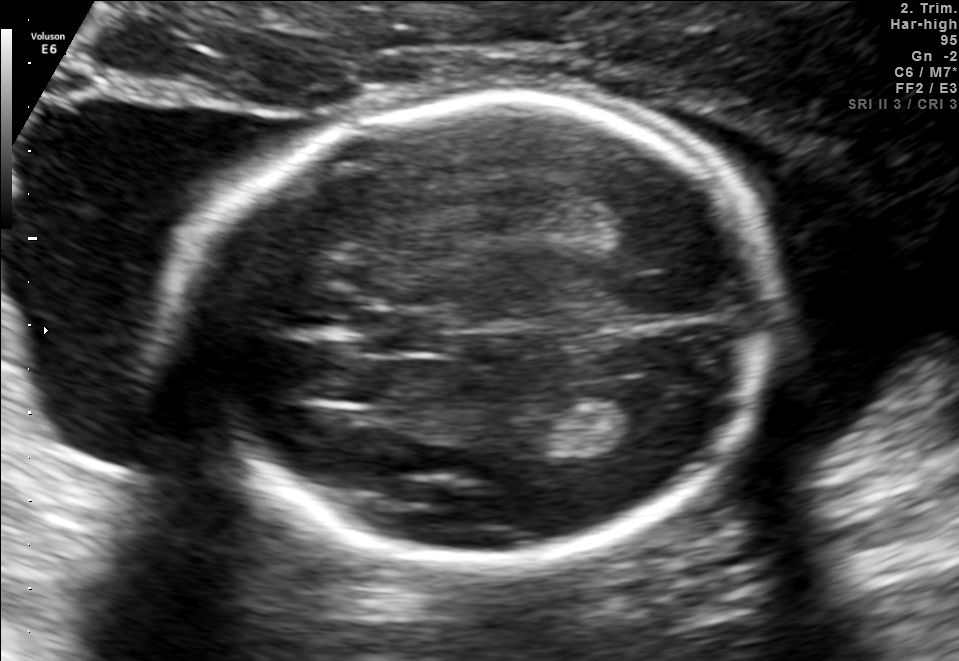
In this fetal brain, trans-thalamic plane, give bounding boxes for the head outline, cavum septum pellucidum (CSP), and lateral ventricle (LV), where visible.

Head: [186,97,777,554]
CSP: [360,313,443,352]
Lateral ventricle: [574,372,673,456]